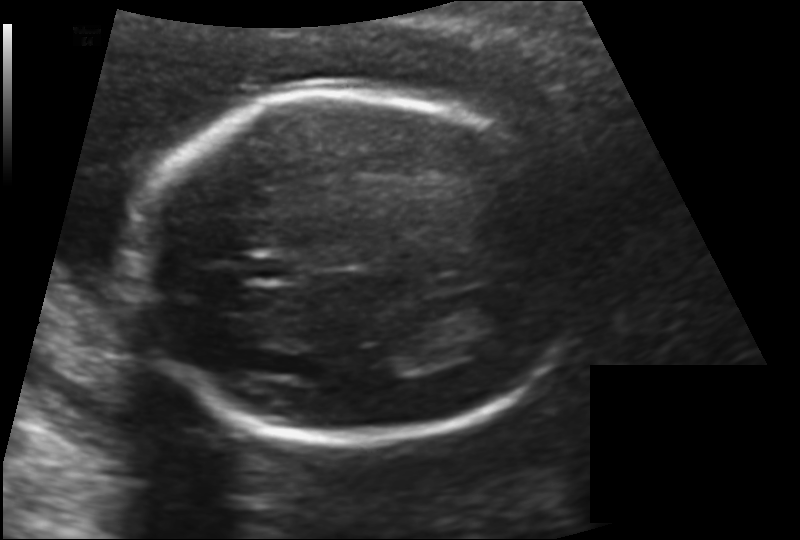
Estimate the fetal head circumference from this 2D ultrasound.

Head circumference: 185.1 mm (image width 113.8 mm).